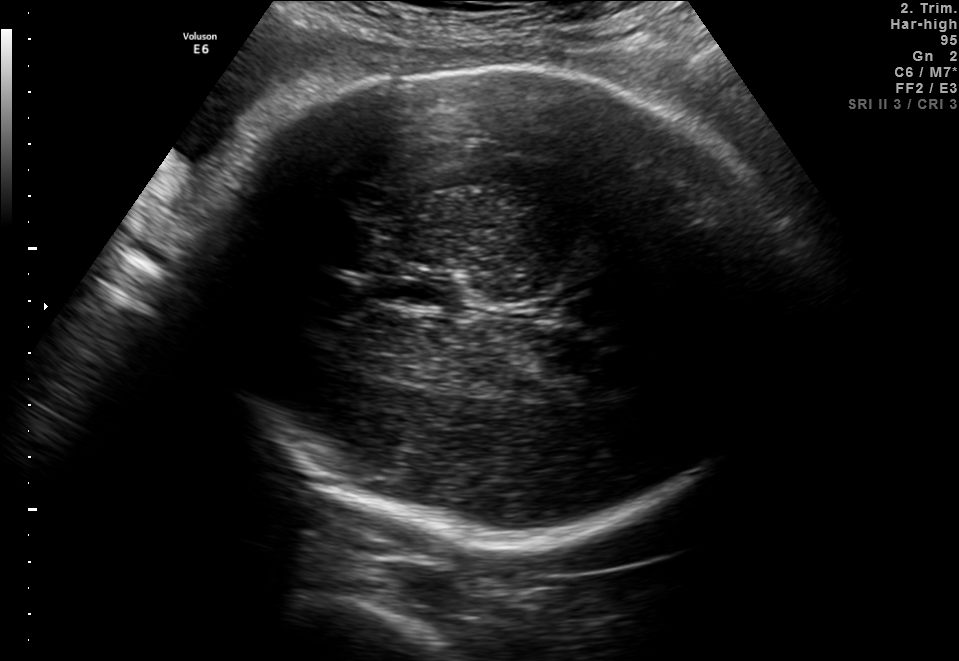
In this fetal brain, trans-thalamic plane, give bounding boxes for the head outline, cavum septum pellucidum (CSP), and lateral ventricle (LV), where visible.

Head: [198,67,781,542]
CSP: [381,266,463,310]